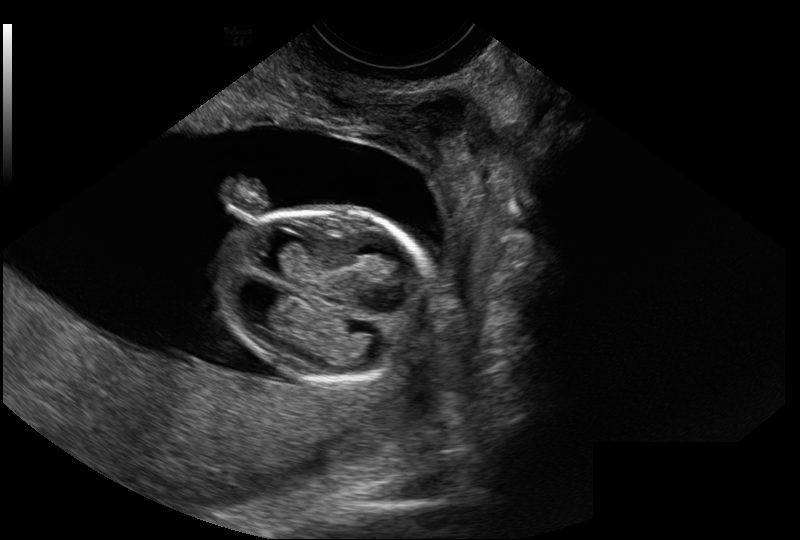
What is the fetal head circumference? Image width is 91.6 mm.

73.0 mm